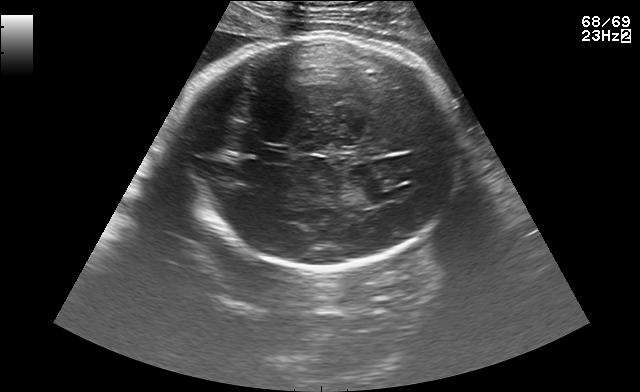
Fetal brain, trans-thalamic plane. Locate the fetal head.

Head: [172,38,467,266]